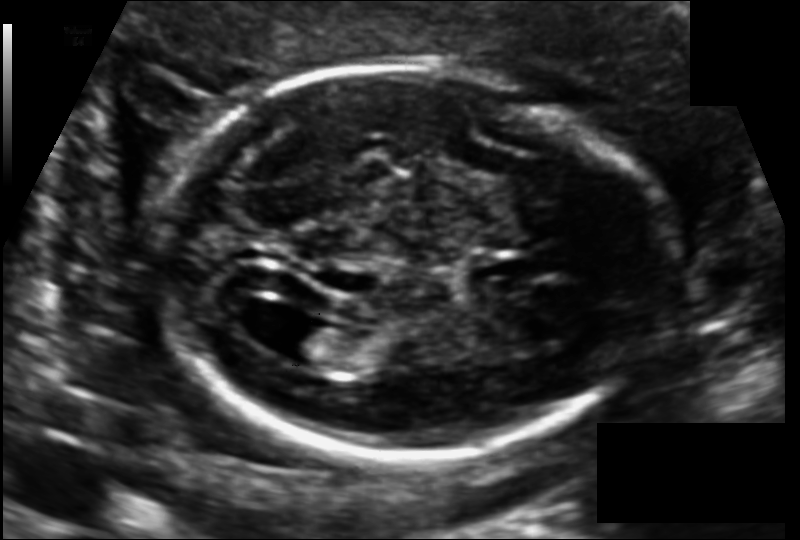
Fetal head ultrasound. Image width: 94.6 mm. Where is the lateral ventricle?

Lateral ventricle bounding box: [271,313,351,376]